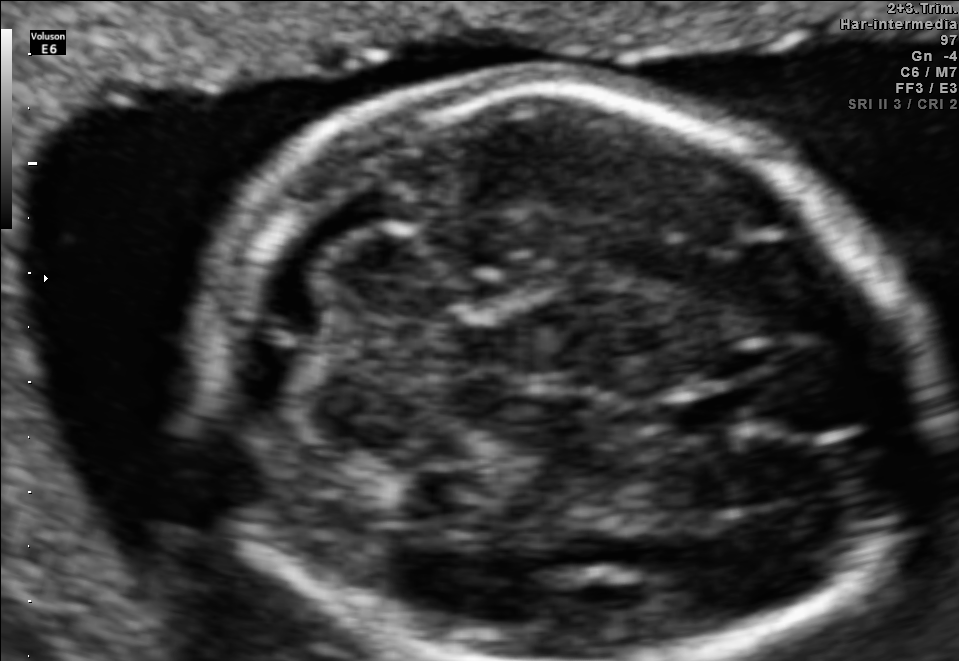
Fetal brain, trans-cerebellum plane. Where is the cavum septum pellucidum?

CSP bounding box: [666,381,770,447]